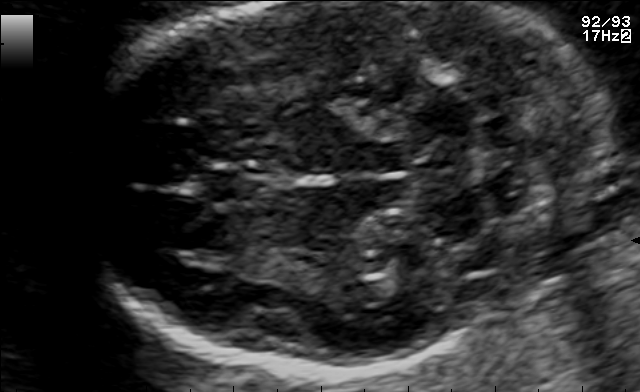
Fetal brain, trans-cerebellum plane. Locate the fetal head and, if visible, the cavum septum pellucidum (CSP) and lateral ventricle (LV). Give bounding boxes as [x1,y1,x2,y2].

Head: [89,2,613,372]
CSP: [197,165,274,205]